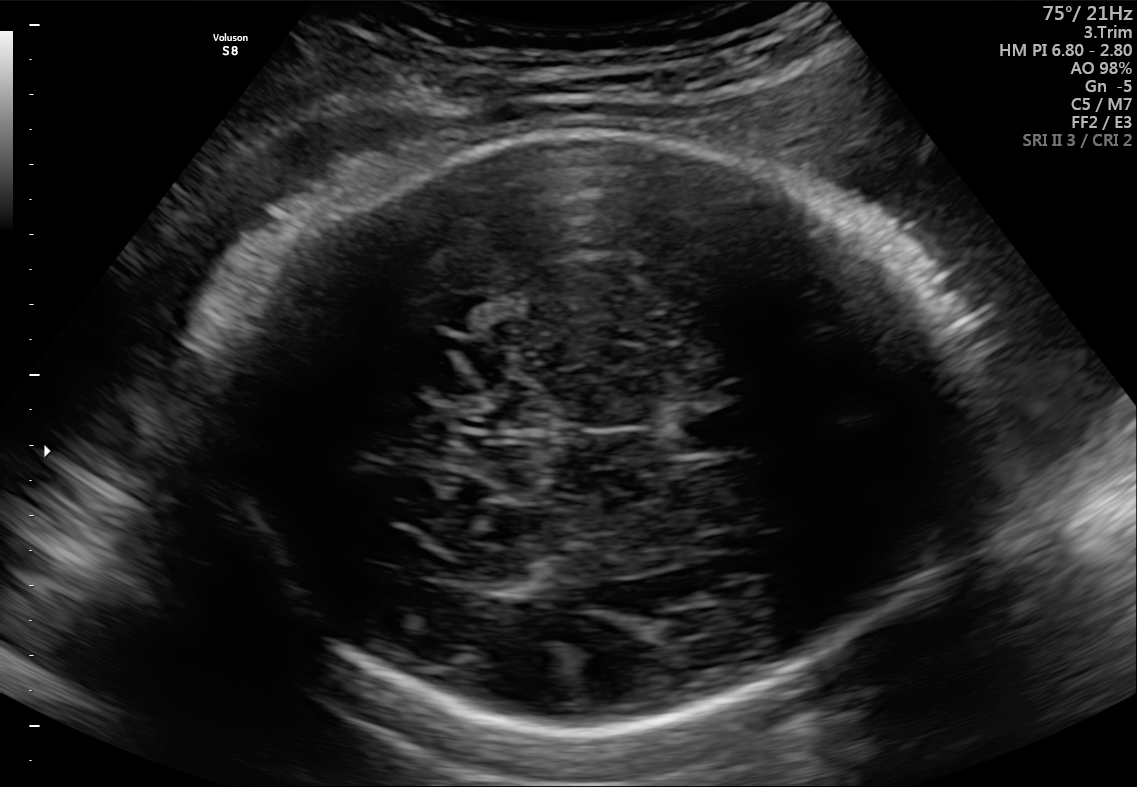
Classify this ultrasound image as one of these — fetal abdomen, fetal brain, fetal femur, fetal thorax, maternal cervix, or other. If it's fetal brain and one of the three standard brain planes (trans-thalamic, trans-cerebellum, trans-ventricular), name which.

Fetal brain (trans-thalamic plane)